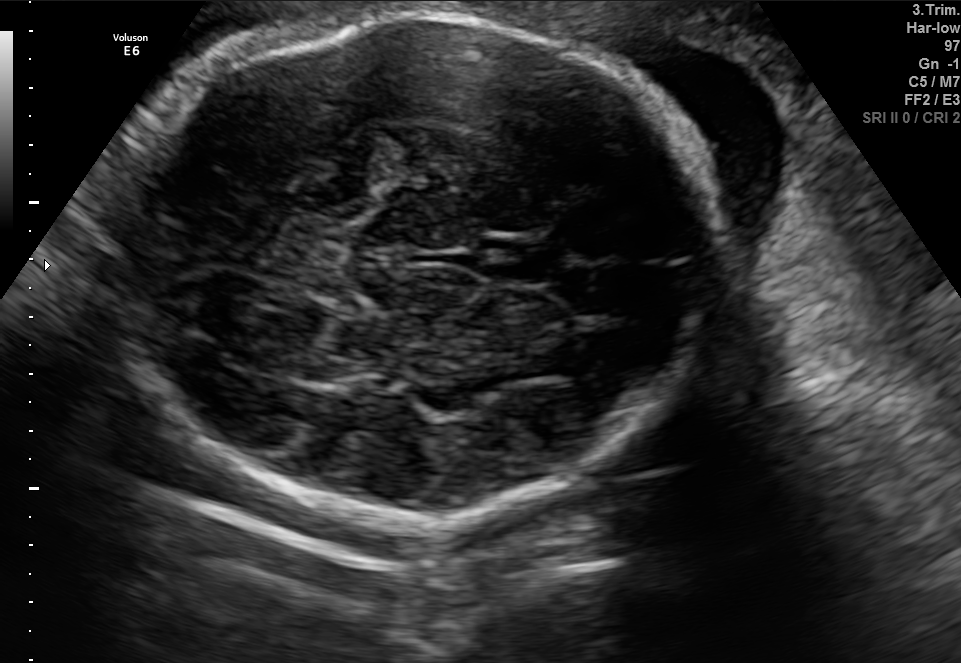
In this fetal brain, trans-thalamic plane, give the bounding box of the fetal head.

[124,11,725,532]